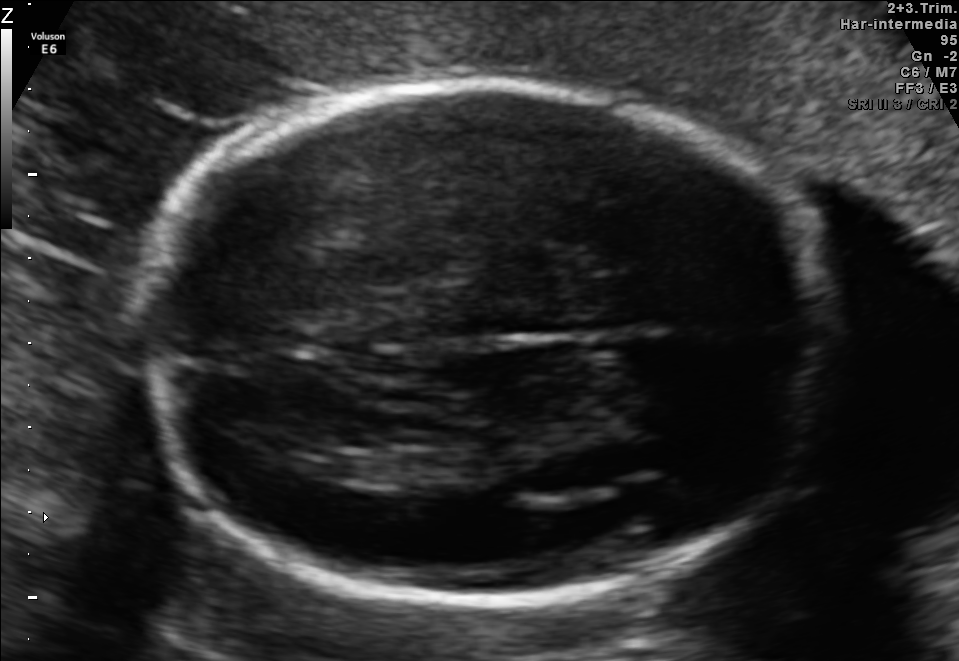
Fetal brain, trans-thalamic plane. Where is the fetal head?

Head bounding box: [139,77,828,600]